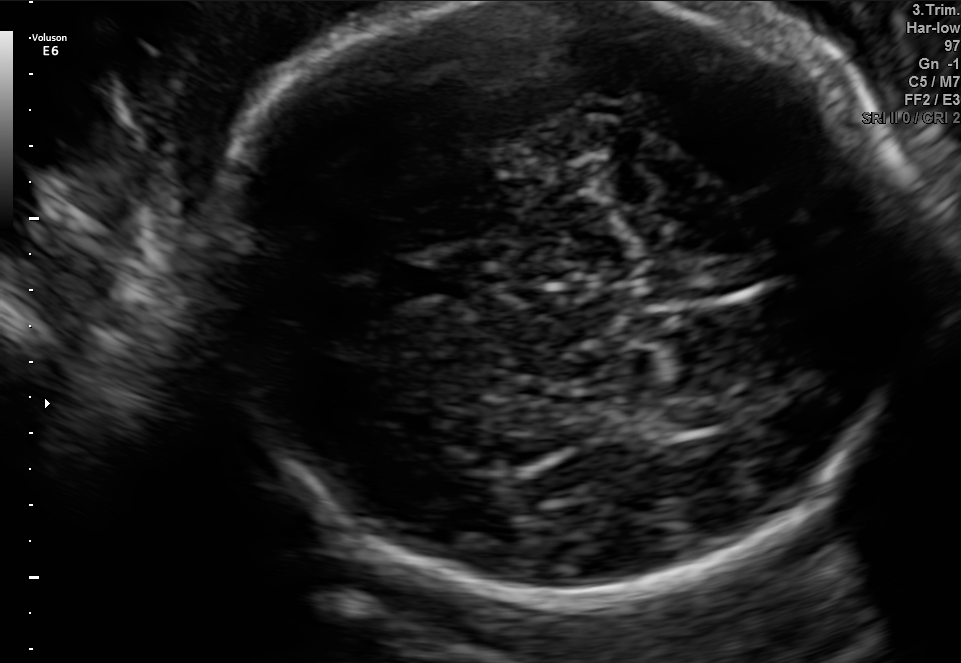
Fetal brain, trans-thalamic plane. Where is the fetal head?

Head bounding box: [217,1,910,588]